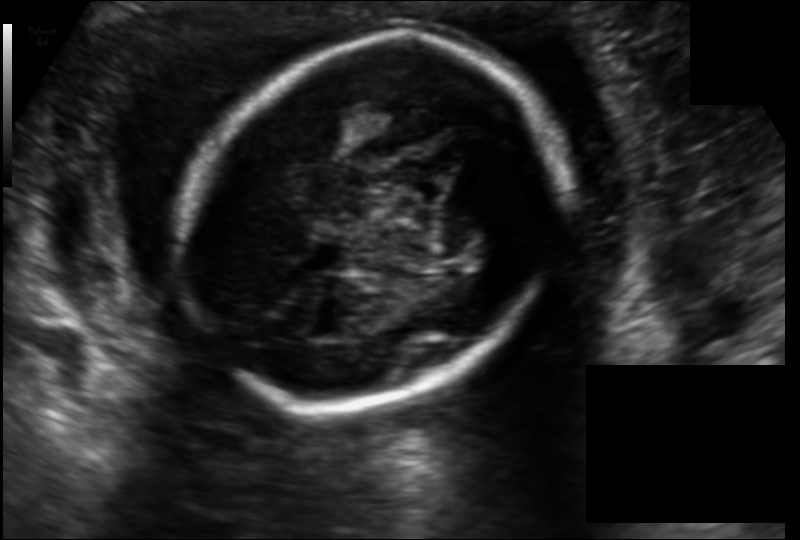
Measure the fetal head circumference shown in this ultrasound image. Image width: 112.8 mm.

Head circumference: 171.0 mm.